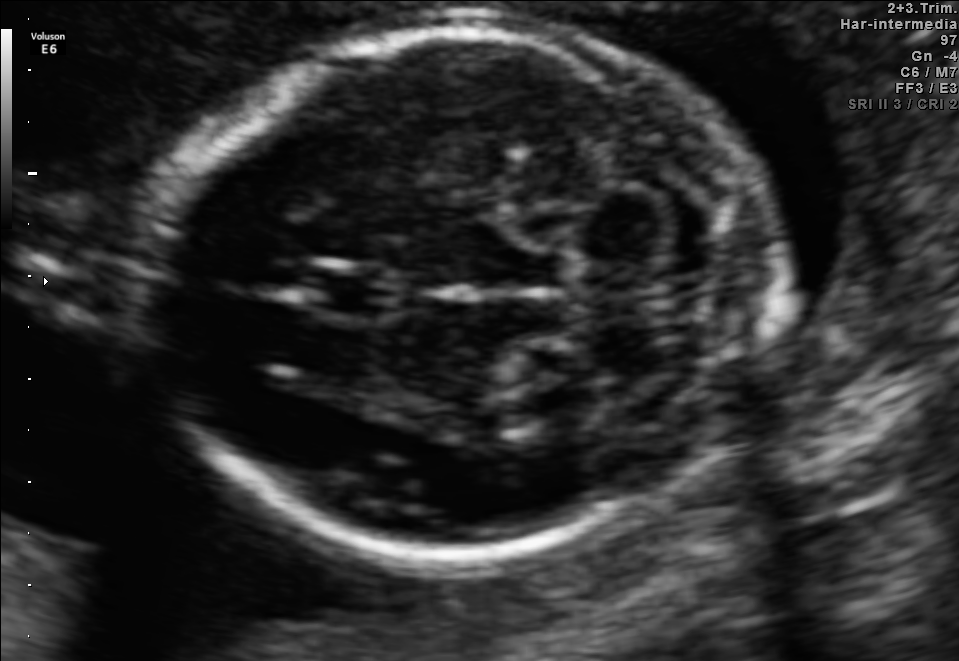
Fetal brain, trans-cerebellum plane. Locate the fetal head and, if visible, the cavum septum pellucidum (CSP) and lateral ventricle (LV). Give bounding boxes as [x1,y1,x2,y2].

Head: [145,28,782,551]
CSP: [300,261,398,326]